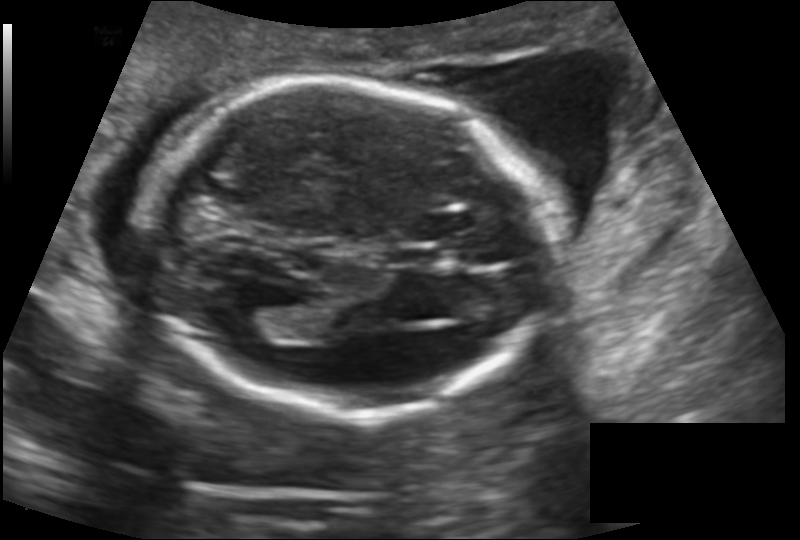
In this fetal head ultrasound, give bounding boxes for the head outline, cavum septum pellucidum (CSP), and lateral ventricle (LV), where visible. Image width: 116.4 mm.

Head: [141,79,549,413]
CSP: [392,247,446,268]
Lateral ventricle: [229,306,285,340]